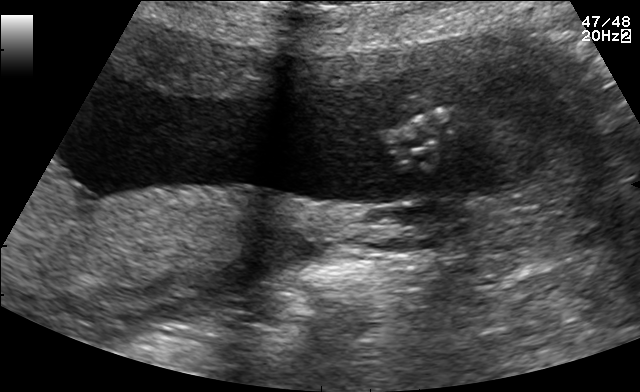
Identify the standard plane in this ultrasound image: fetal abdomen, fetal brain, fetal femur, fetal thorax, maternal cervix, or other. If it's fetal brain and one of the three standard brain planes (trans-thalamic, trans-cerebellum, trans-ventricular), name which.

Other